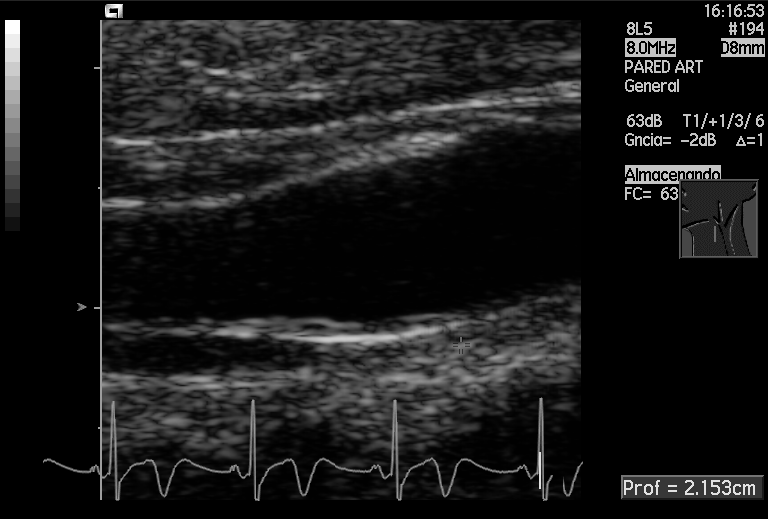
Identify the standard plane in this ultrasound image: fetal abdomen, fetal brain, fetal femur, fetal thorax, maternal cervix, or other. If it's fetal brain and one of the three standard brain planes (trans-thalamic, trans-cerebellum, trans-ventricular), name which.

Other